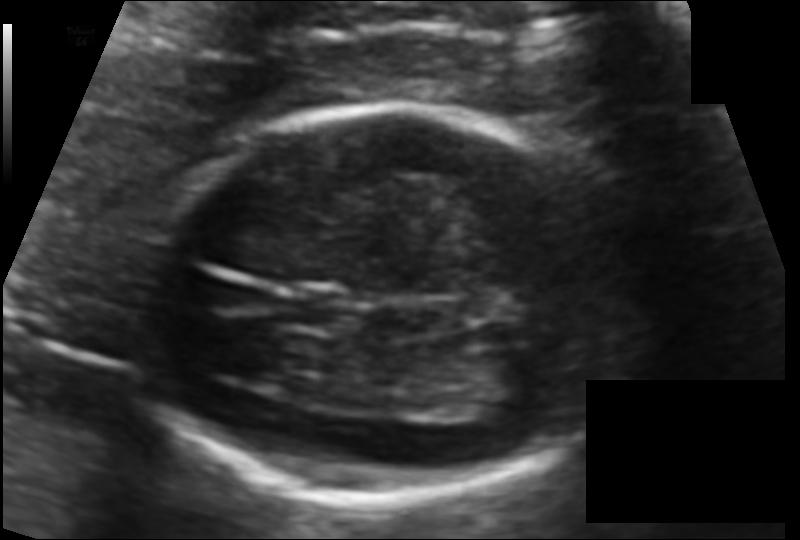
Fetal head ultrasound. Image width: 80.0 mm. Locate the fetal head.

Head: [141,105,632,499]